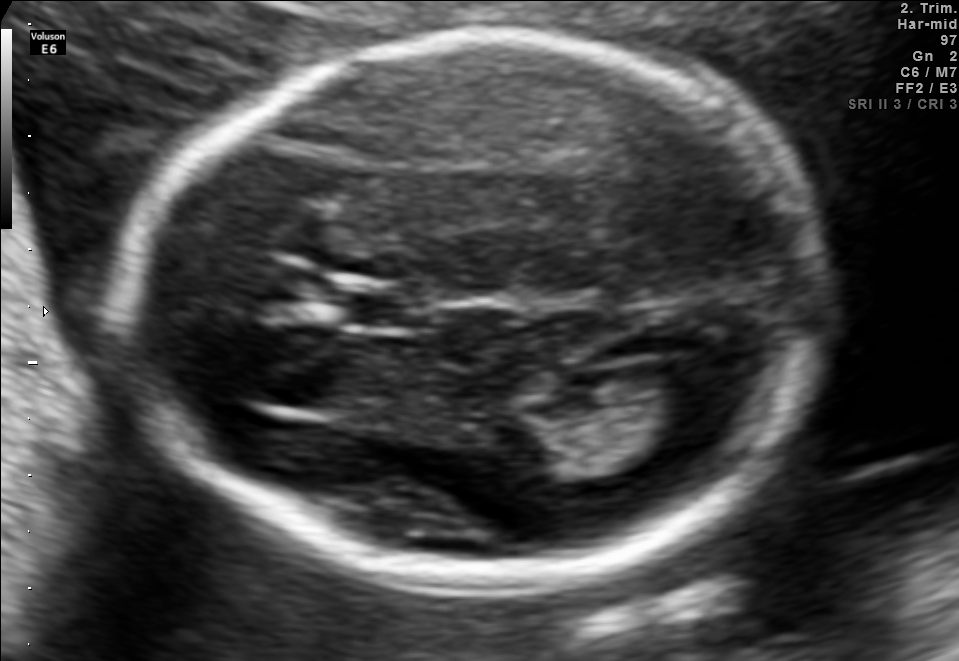
Fetal brain, trans-ventricular plane. Where is the cavum septum pellucidum?

CSP bounding box: [349,291,428,329]